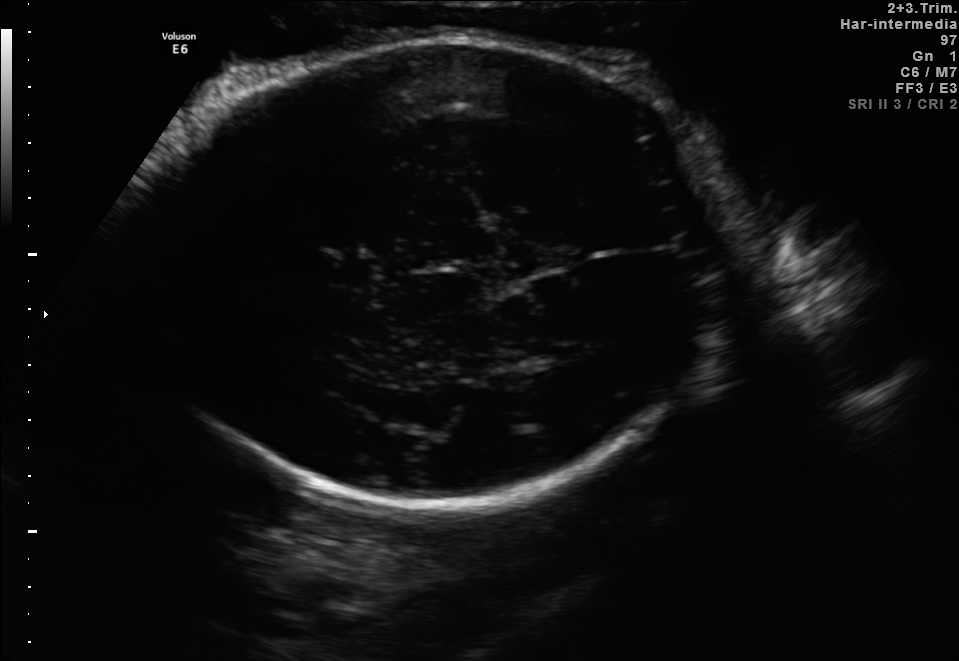
Fetal brain, trans-thalamic plane. Locate the fetal head.

Head: [137,34,726,509]